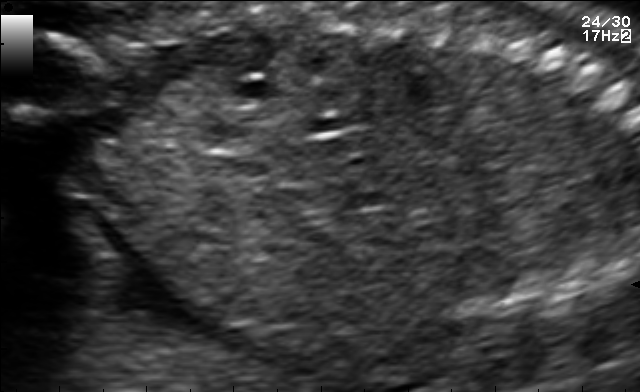
Identify the standard plane in this ultrasound image: fetal abdomen, fetal brain, fetal femur, fetal thorax, maternal cervix, or other. If it's fetal brain and one of the three standard brain planes (trans-thalamic, trans-cerebellum, trans-ventricular), name which.

Other